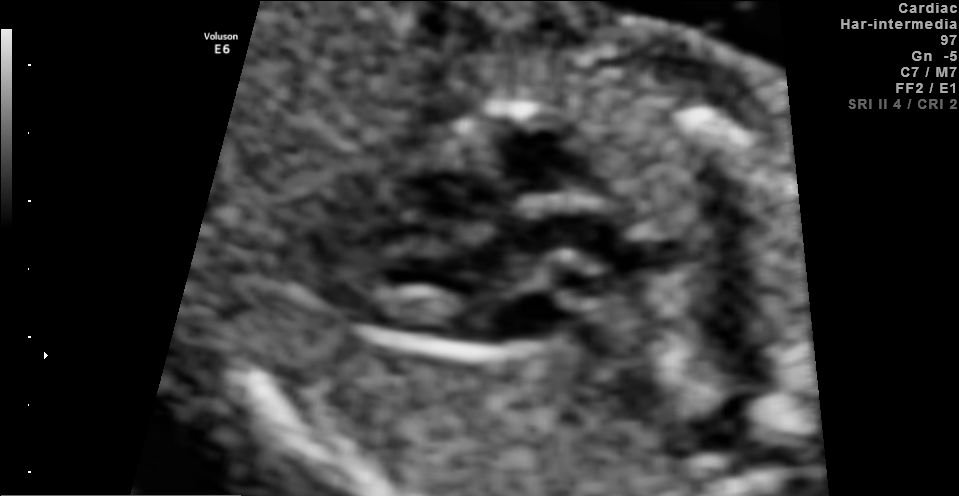
Classify this ultrasound image as one of these — fetal abdomen, fetal brain, fetal femur, fetal thorax, maternal cervix, or other. If it's fetal brain and one of the three standard brain planes (trans-thalamic, trans-cerebellum, trans-ventricular), name which.

Other